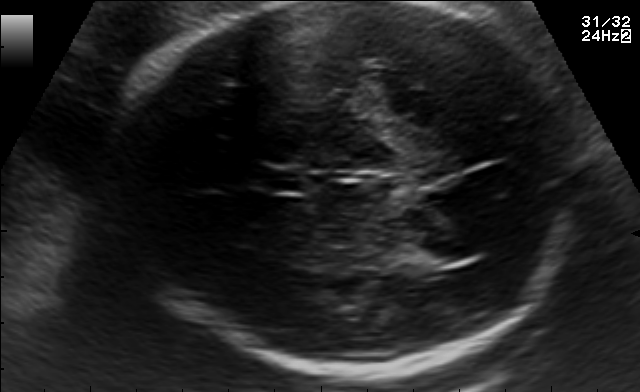
Fetal brain, trans-thalamic plane. Locate the cavum septum pellucidum.

CSP: [267,168,307,192]